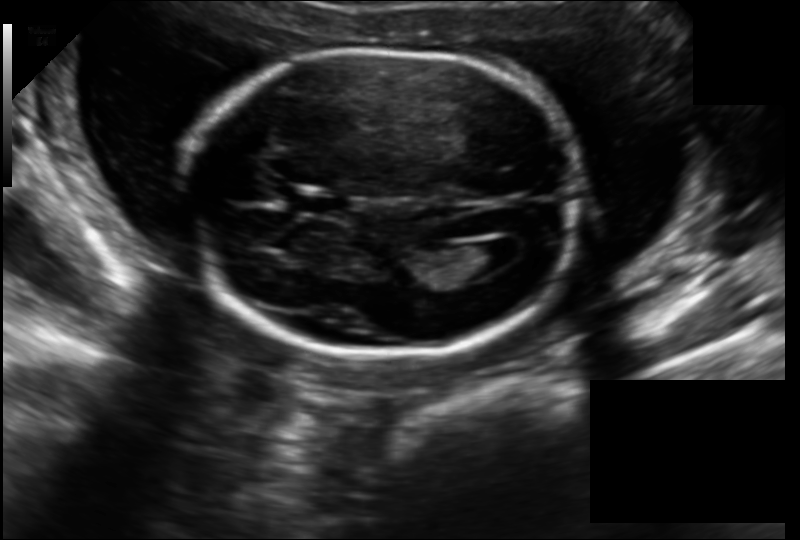
Fetal head ultrasound. Image width: 125.8 mm. Locate the fetal head and, if visible, the cavum septum pellucidum (CSP) and lateral ventricle (LV). Give bounding boxes as [x1,y1,x2,y2].

Head: [182,47,581,359]
CSP: [290,191,351,218]
Lateral ventricle: [455,231,519,280]